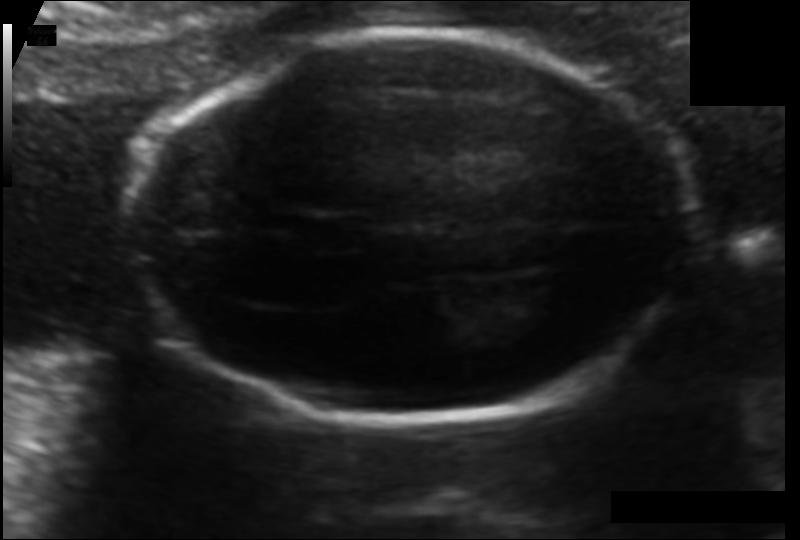
Fetal head ultrasound. Image width: 82.3 mm. Where is the fetal head?

Head bounding box: [133,31,692,421]